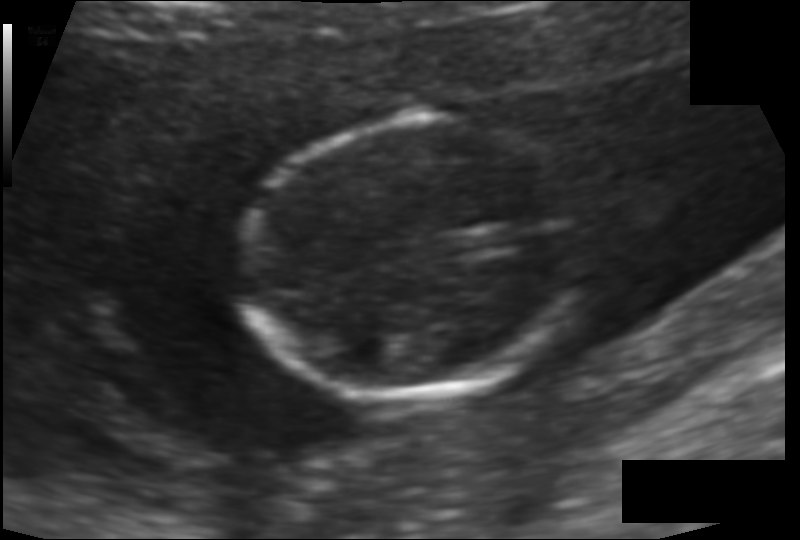
Estimate the fetal head circumference from this 2D ultrasound. Image width: 77.6 mm.

Head circumference: 99.4 mm.